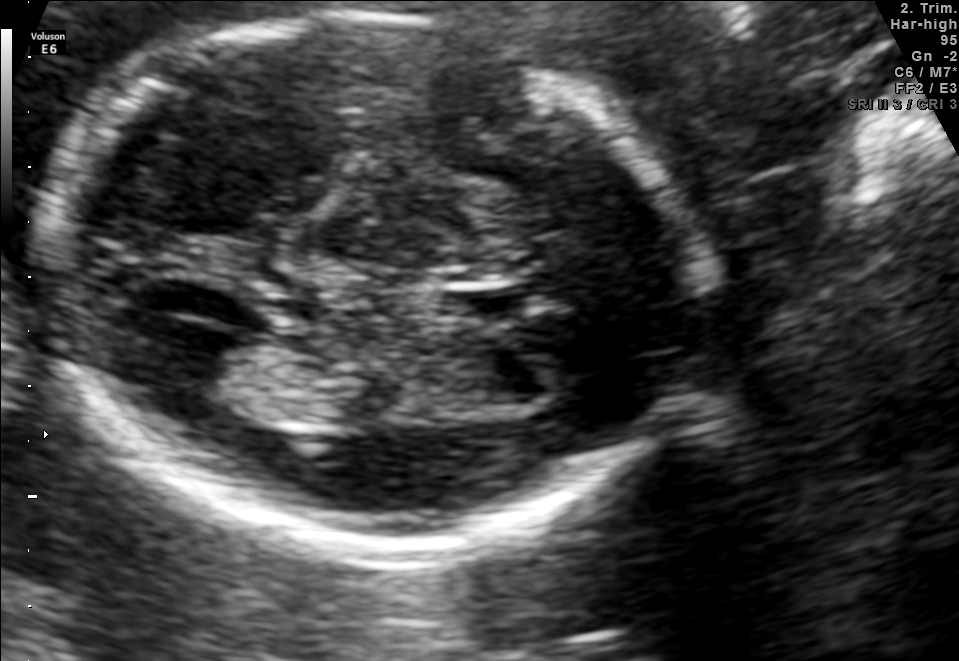
Fetal brain, trans-thalamic plane. Where is the lateral ventricle?

Lateral ventricle bounding box: [150,320,276,418]